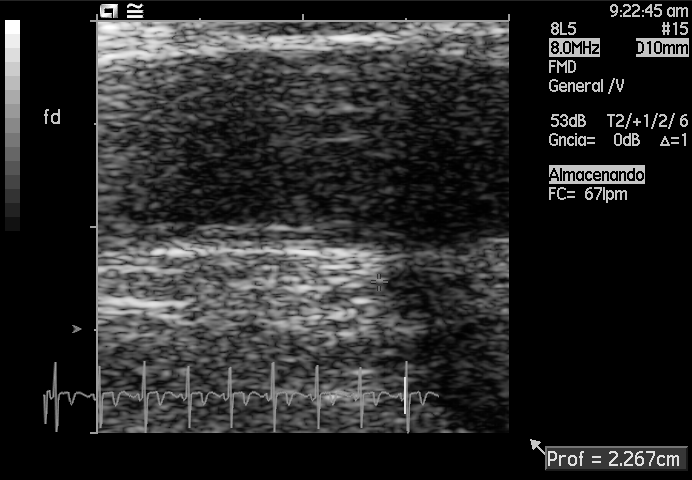
Classify this ultrasound image as one of these — fetal abdomen, fetal brain, fetal femur, fetal thorax, maternal cervix, or other. If it's fetal brain and one of the three standard brain planes (trans-thalamic, trans-cerebellum, trans-ventricular), name which.

Other